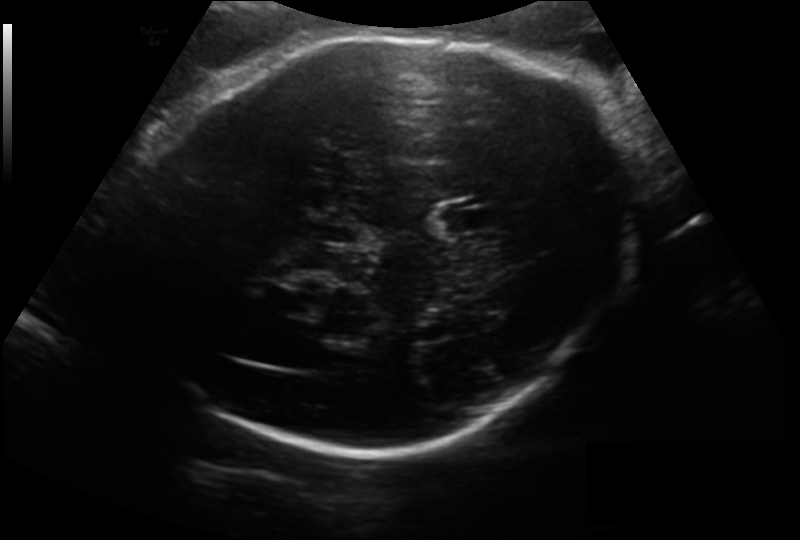
Fetal head ultrasound. Image width: 160.1 mm. Give [x1,y1,x2,y2] bounding boxes for each visible structure among: fetal head, CSP, LV.

Head: [138,35,626,448]
CSP: [436,197,503,238]